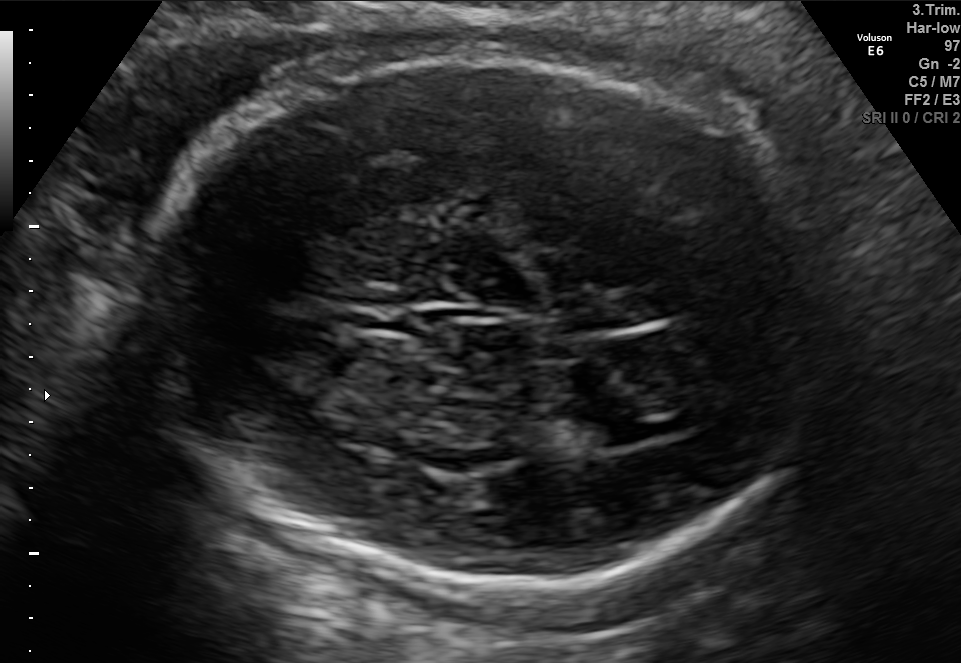
Fetal brain, trans-ventricular plane. Where is the cavum septum pellucidum?

CSP bounding box: [342,295,421,337]